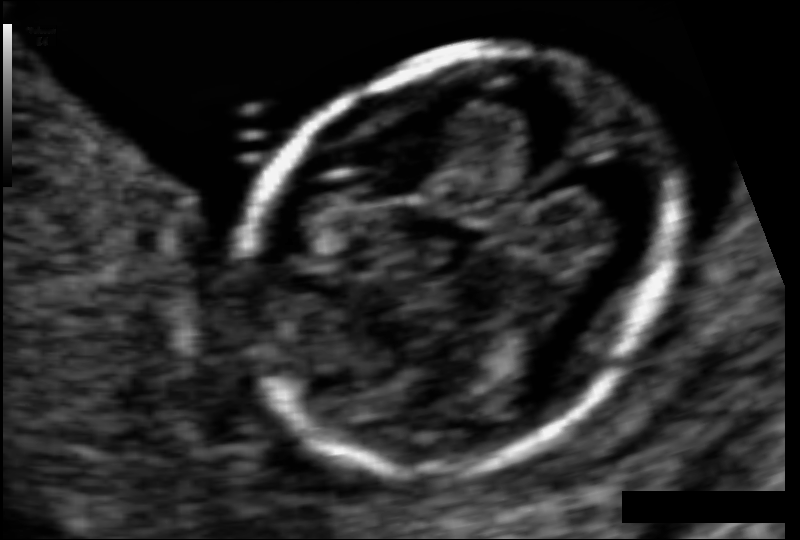
Estimate the fetal head circumference from this 2D ultrasound. Image width: 48.5 mm.

Head circumference: 83.4 mm.